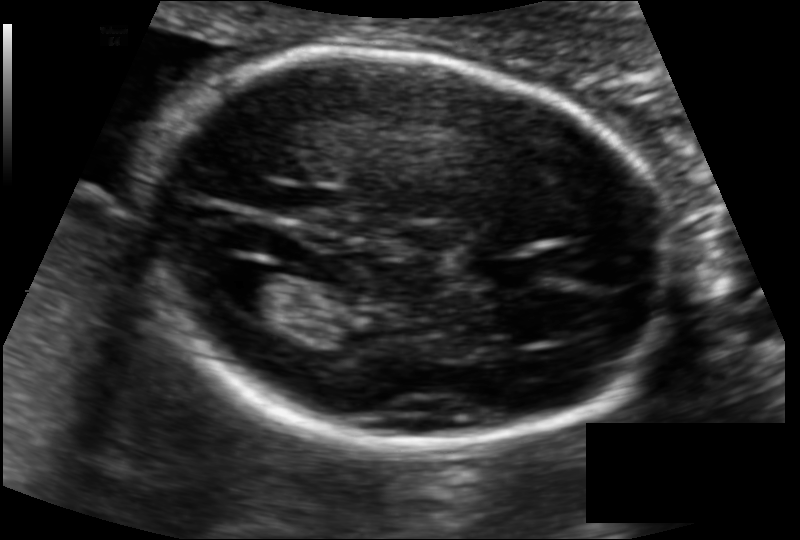
Fetal head ultrasound. Image width: 88.0 mm. Locate the lateral ventricle.

Lateral ventricle: [219,263,301,326]